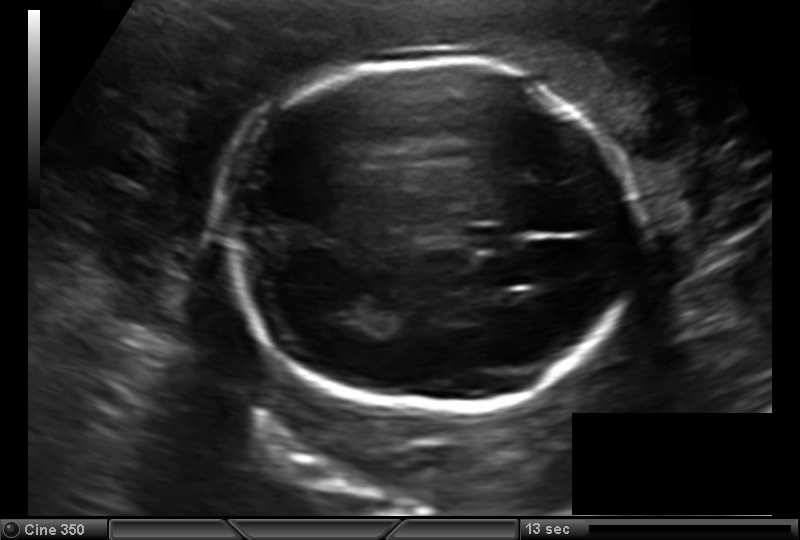
In this fetal head ultrasound, give the bounding box of the fetal head. Image width: 125.6 mm.

[223,60,642,408]